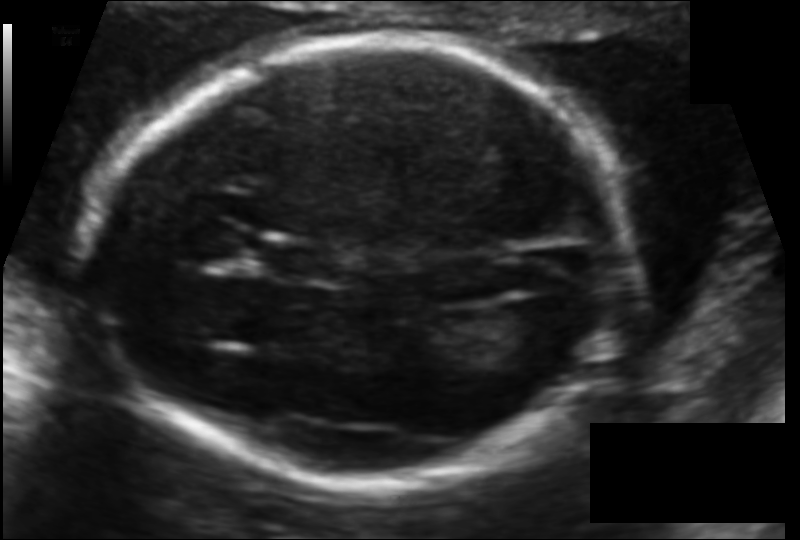
Measure the fetal head circumference shown in this ultrasound image. Image width: 85.1 mm.

Head circumference: 171.3 mm.